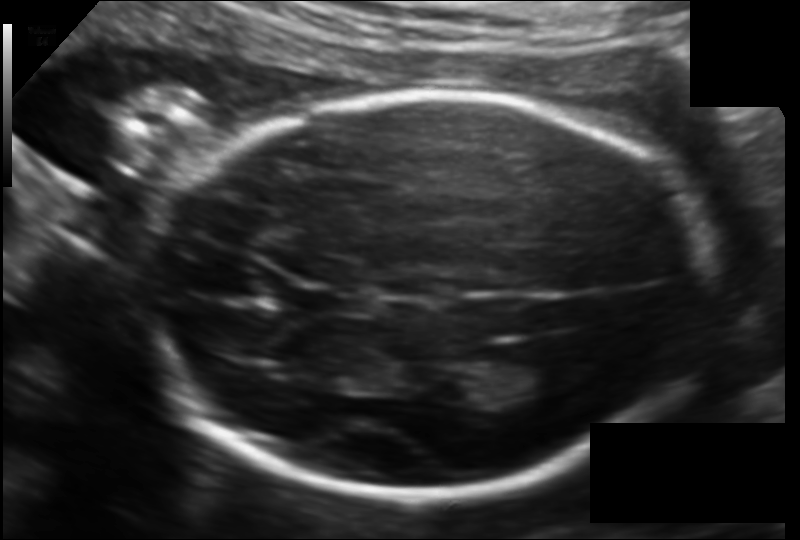
In this fetal head ultrasound, give the bounding box of the lateral ventricle. Image width: 103.8 mm.

[482,344,568,401]